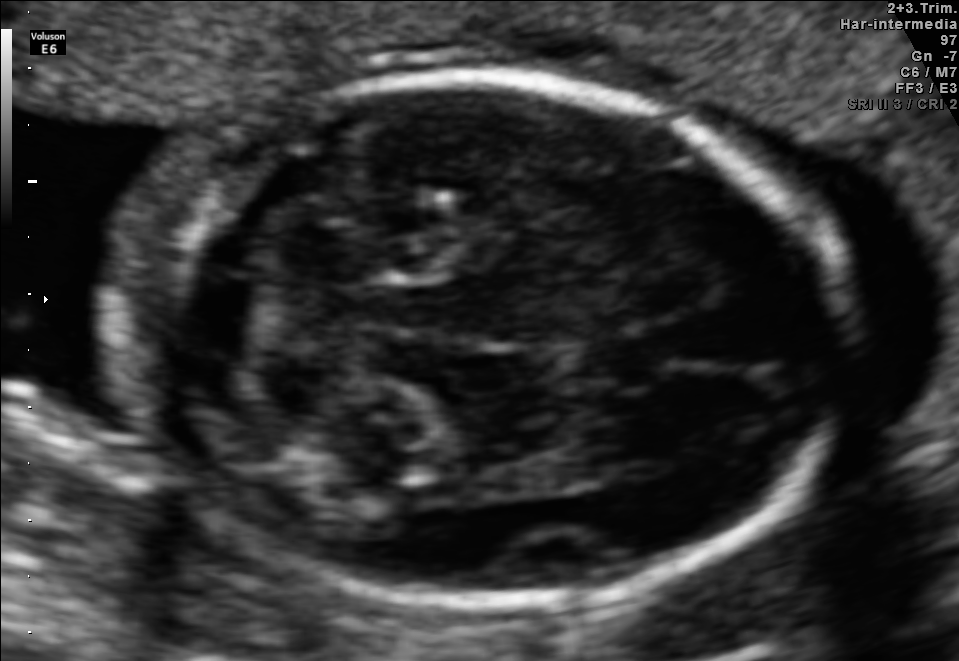
Fetal brain, trans-cerebellum plane. Where is the fetal head?

Head bounding box: [121,75,838,608]